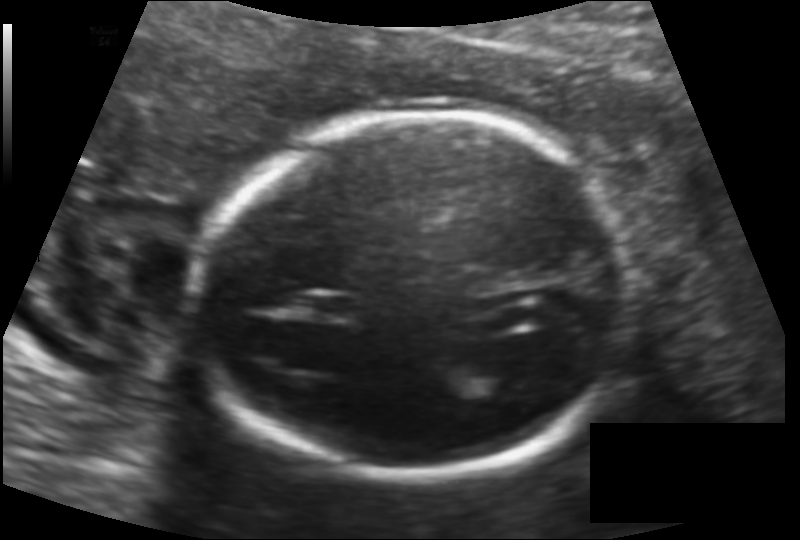
Estimate the fetal head circumference from this 2D ultrasound.

Head circumference: 169.5 mm (image width 104.4 mm).